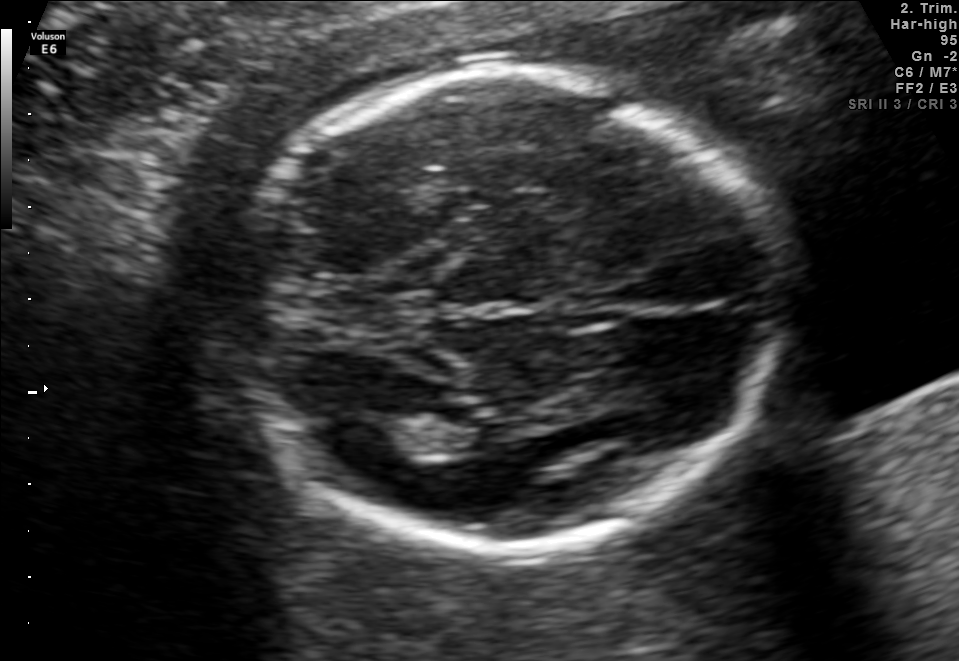
In this fetal brain, trans-thalamic plane, give bounding boxes for the head outline, cavum septum pellucidum (CSP), and lateral ventricle (LV), where visible.

Head: [228,70,779,541]
Lateral ventricle: [329,415,428,464]